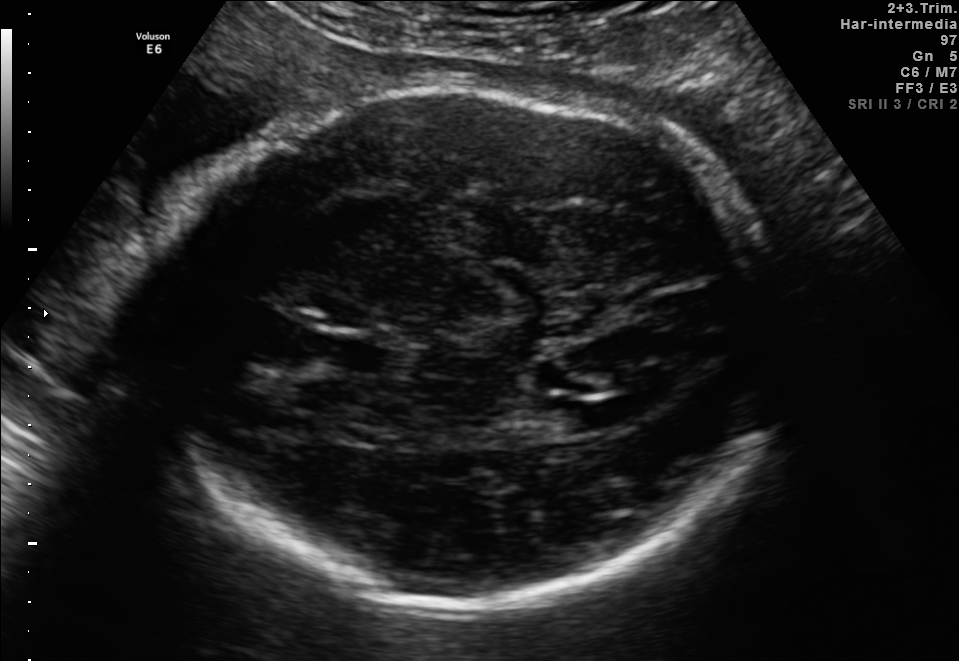
In this fetal brain, trans-ventricular plane, give the bounding box of the cavum septum pellucidum.

[304,332,367,372]